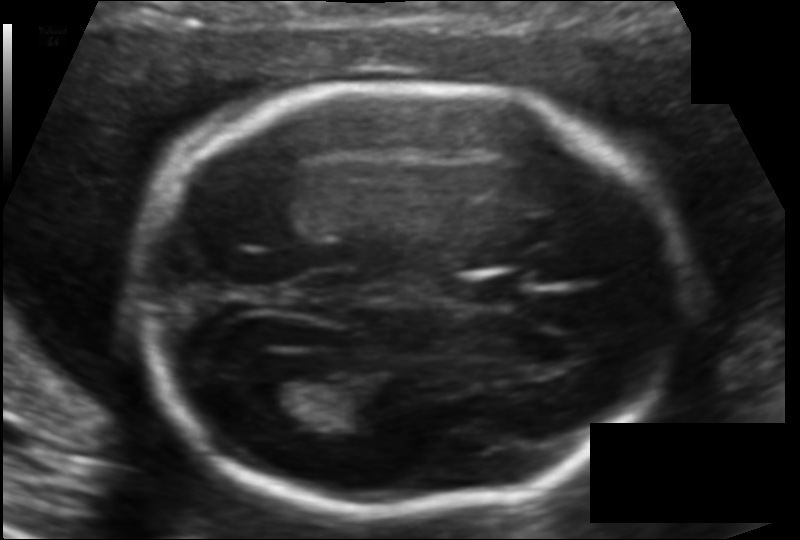
In this fetal head ultrasound, give the bounding box of the lateral ventricle. Image width: 94.1 mm.

[248,372,340,428]